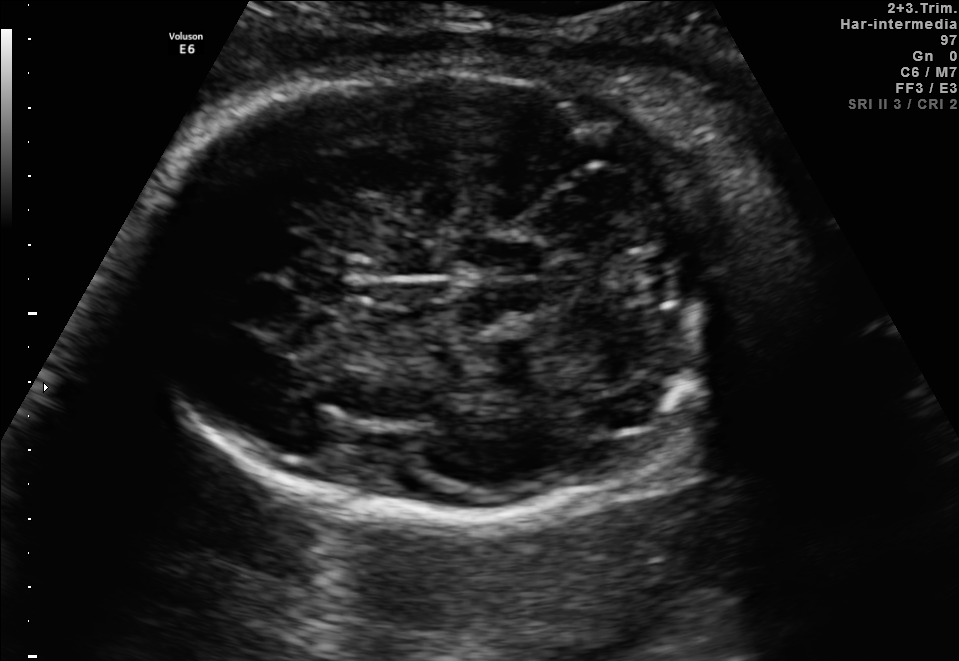
In this fetal brain, trans-cerebellum plane, give bounding boxes for the head outline, cavum septum pellucidum (CSP), and lateral ventricle (LV), where visible.

Head: [141,60,746,529]
CSP: [287,262,346,309]